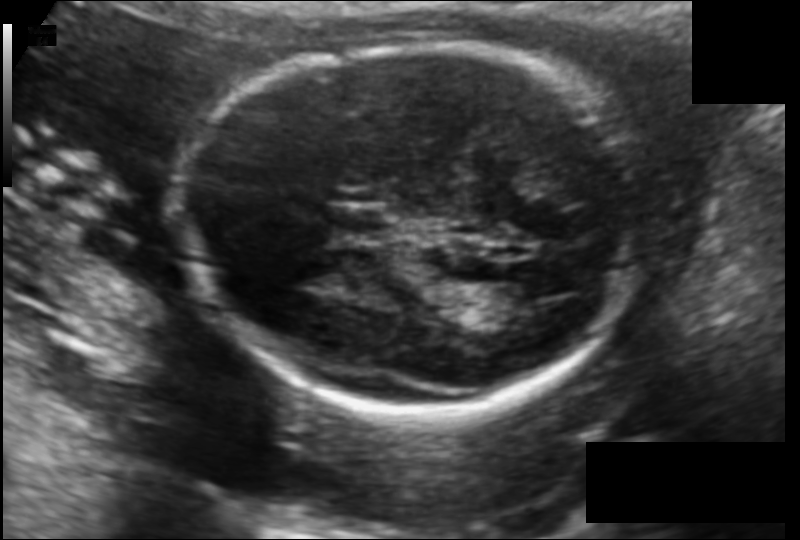
In this fetal head ultrasound, give bounding boxes for the head outline, cavum septum pellucidum (CSP), and lateral ventricle (LV), where visible. Image width: 98.5 mm.

Head: [186,46,634,414]
CSP: [331,207,387,241]